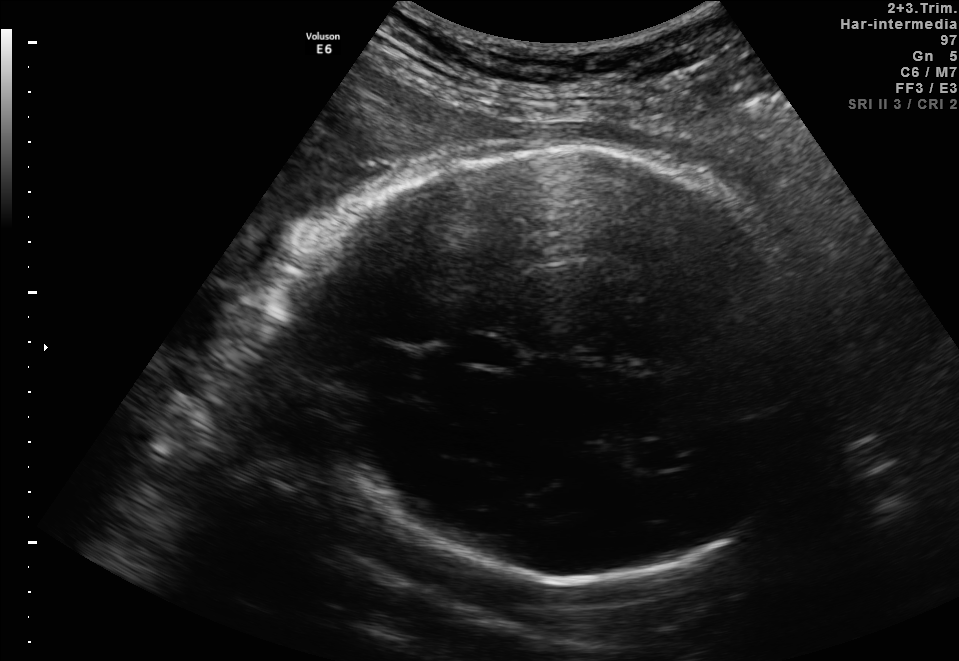
Fetal brain, trans-thalamic plane. Where is the cavum septum pellucidum?

CSP bounding box: [461,334,511,369]